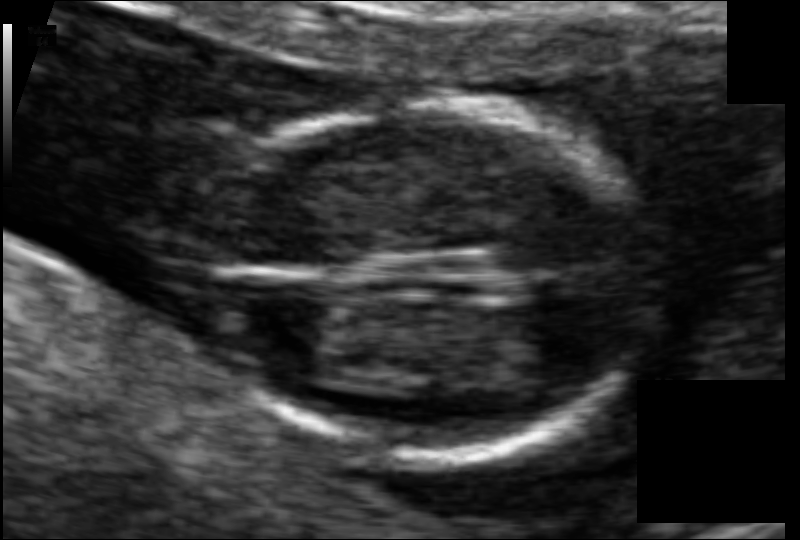
Estimate the fetal head circumference from this 2D ultrasound. Image width: 51.8 mm.

Head circumference: 84.0 mm.